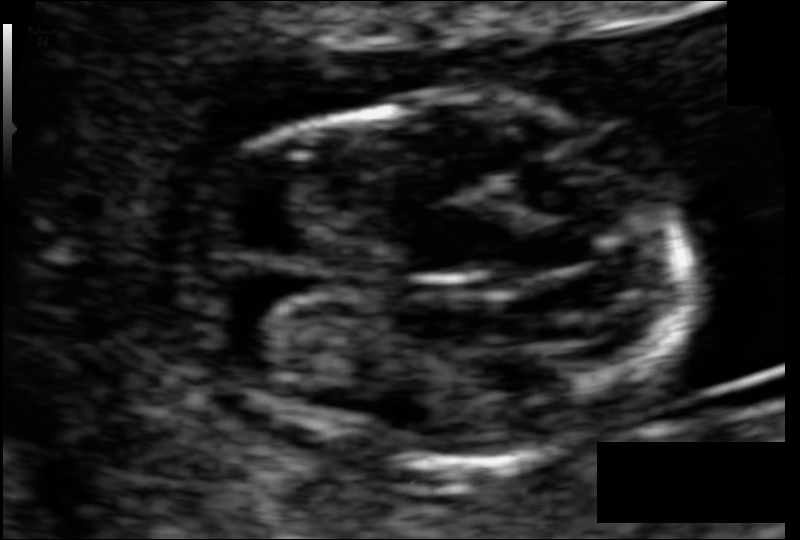
Fetal head ultrasound. Image width: 41.8 mm. Give [x1,y1,x2,y2] bounding boxes for each visible structure among: fetal head, CSP, LV.

Head: [180,100,697,463]